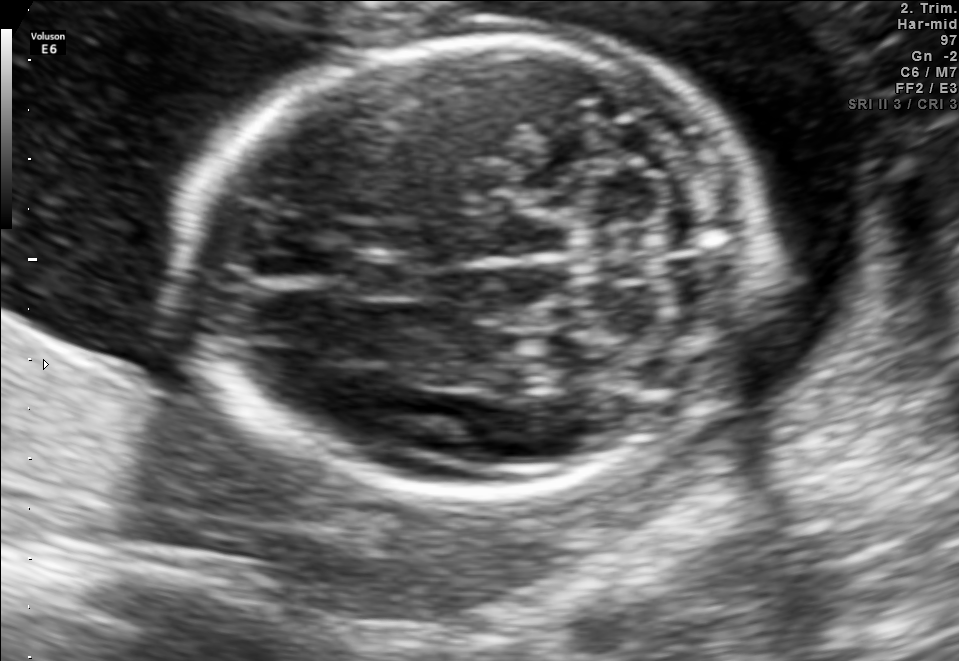
In this fetal brain, trans-cerebellum plane, give the bounding box of the cavum septum pellucidum.

[346,253,420,300]